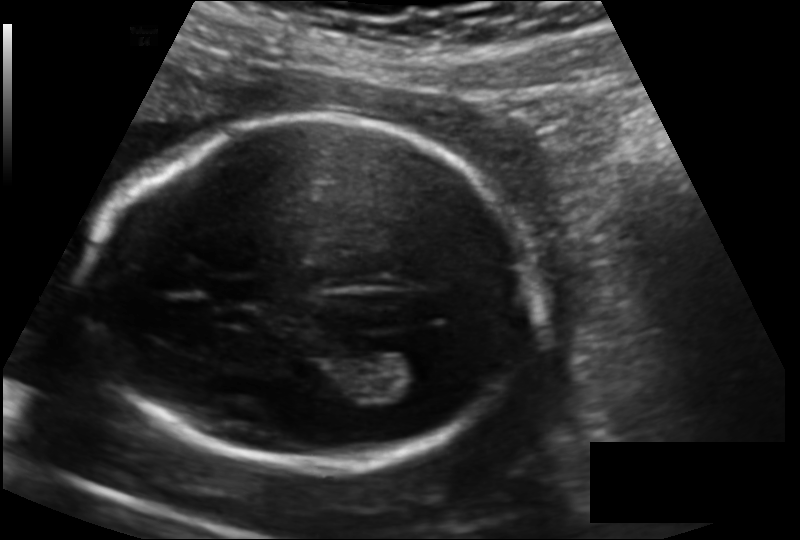
Fetal head ultrasound. Image width: 111.4 mm. Give [x1,y1,x2,y2] bounding boxes for each visible structure among: fetal head, CSP, LV.

Head: [86,118,529,465]
CSP: [210,277,262,303]
Lateral ventricle: [372,346,445,400]